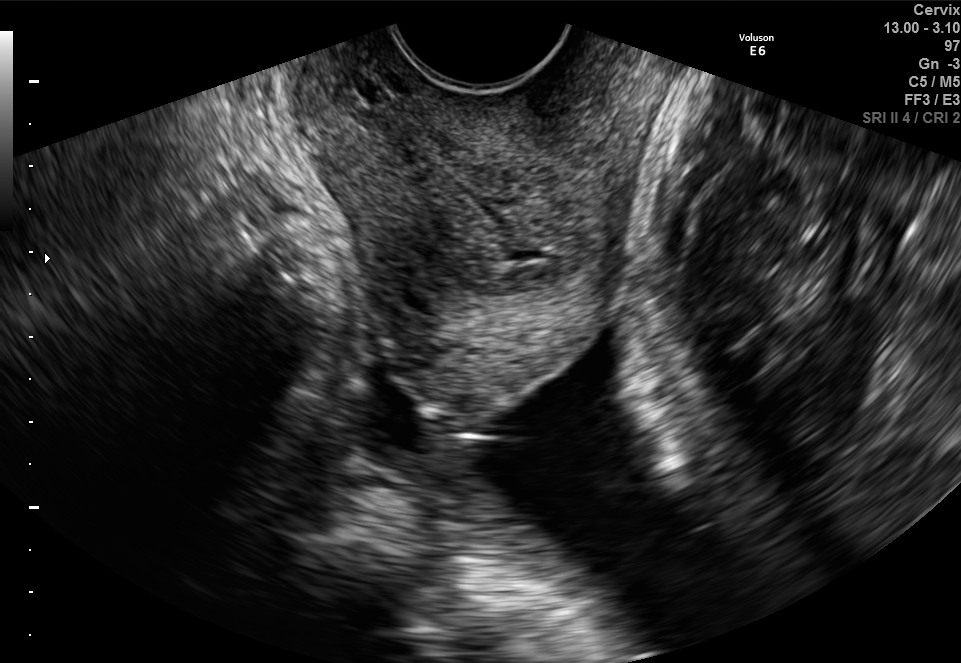
Which standard ultrasound plane is shown: fetal abdomen, fetal brain, fetal femur, fetal thorax, maternal cervix, or other? If it's fetal brain and one of the three standard brain planes (trans-thalamic, trans-cerebellum, trans-ventricular), name which.

Maternal cervix